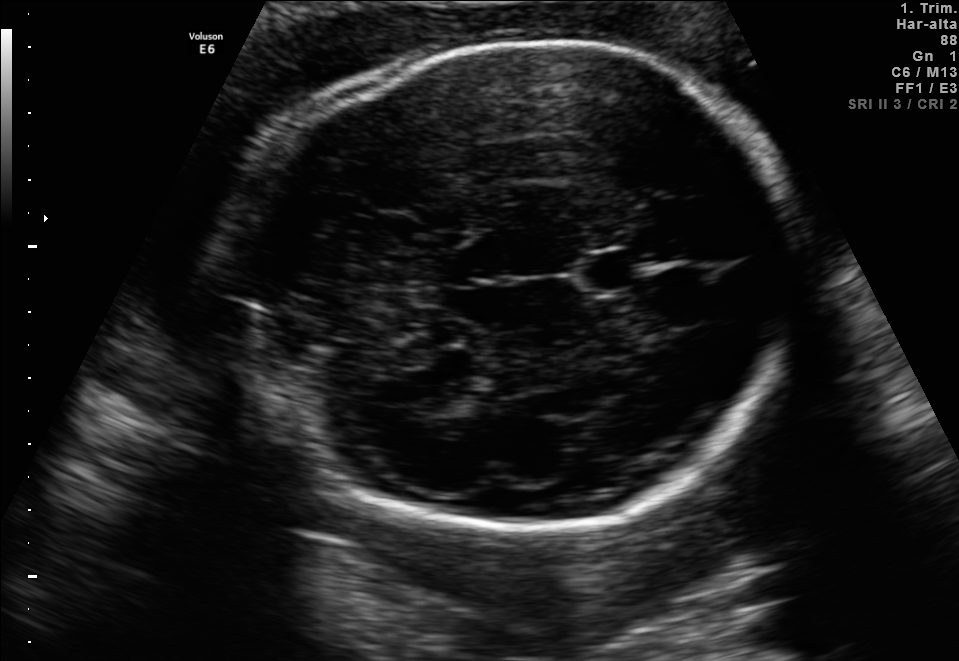
Fetal brain, trans-thalamic plane. Locate the fetal head and, if visible, the cavum septum pellucidum (CSP) and lateral ventricle (LV). Give bounding boxes as [x1,y1,x2,y2].

Head: [228,40,799,527]
CSP: [582,248,640,293]